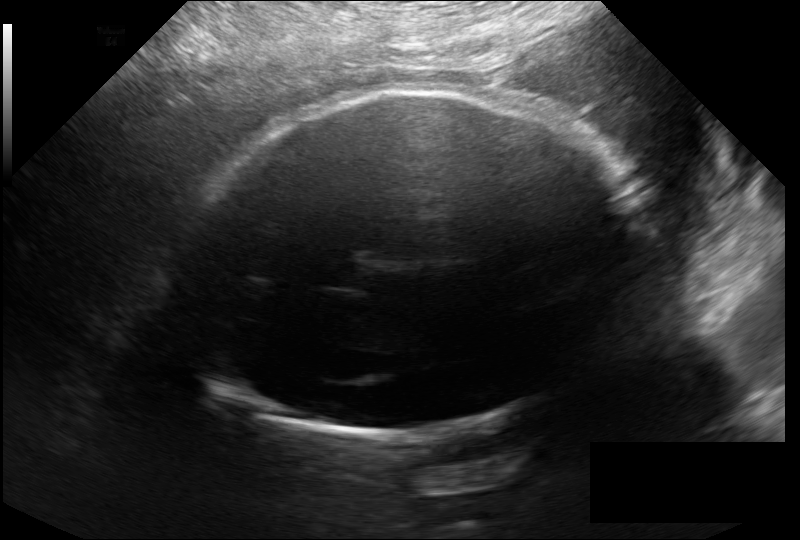
In this fetal head ultrasound, give the bounding box of the fetal head. Image width: 196.9 mm.

[180,90,626,435]